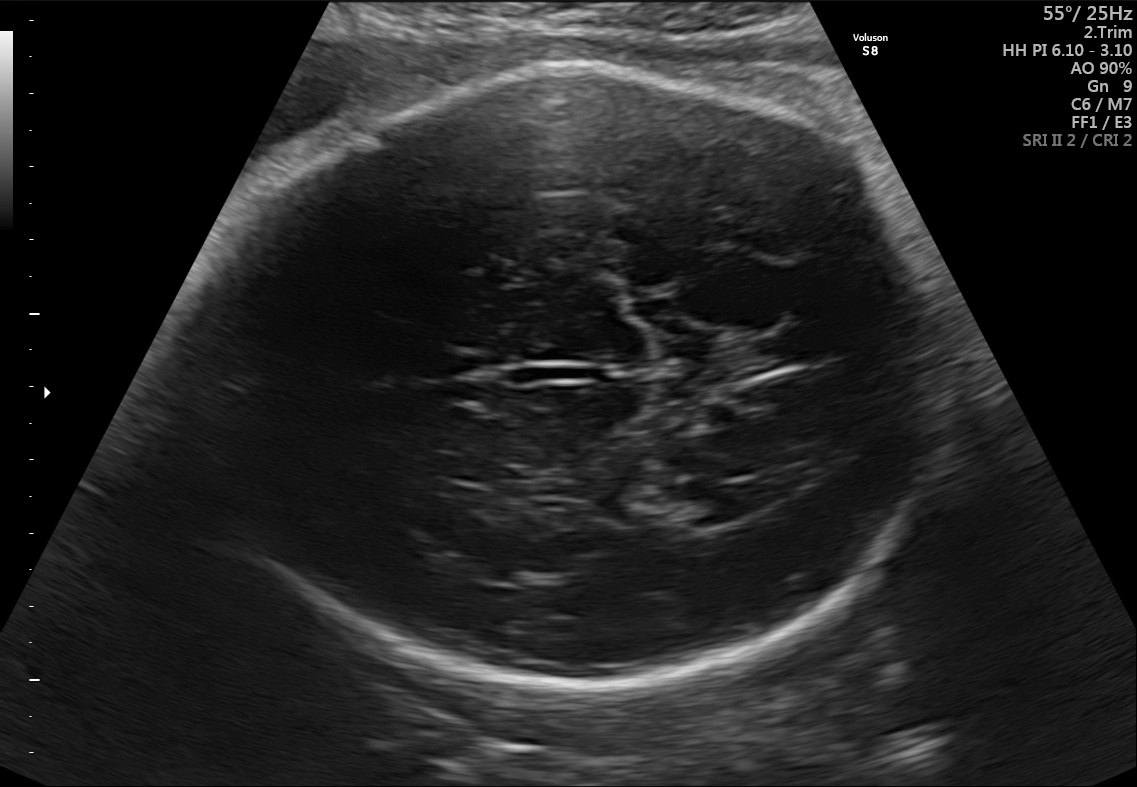
Fetal brain, trans-ventricular plane. Locate the fetal head and, if visible, the cavum septum pellucidum (CSP) and lateral ventricle (LV). Give bounding boxes as [x1,y1,x2,y2].

Head: [186,65,953,691]